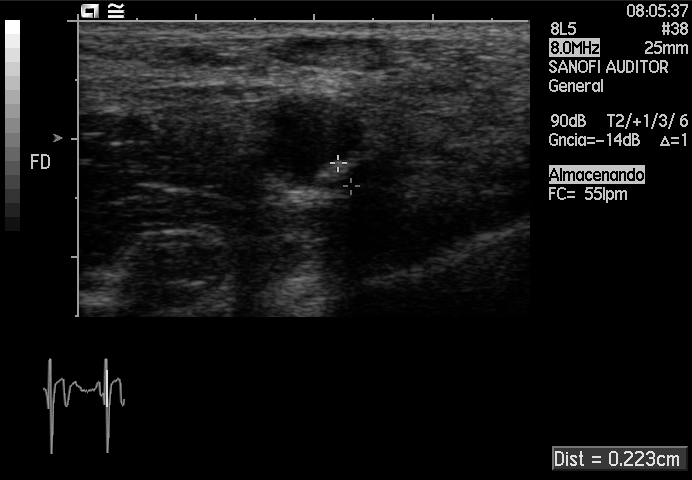
Which standard ultrasound plane is shown: fetal abdomen, fetal brain, fetal femur, fetal thorax, maternal cervix, or other? If it's fetal brain and one of the three standard brain planes (trans-thalamic, trans-cerebellum, trans-ventricular), name which.

Other